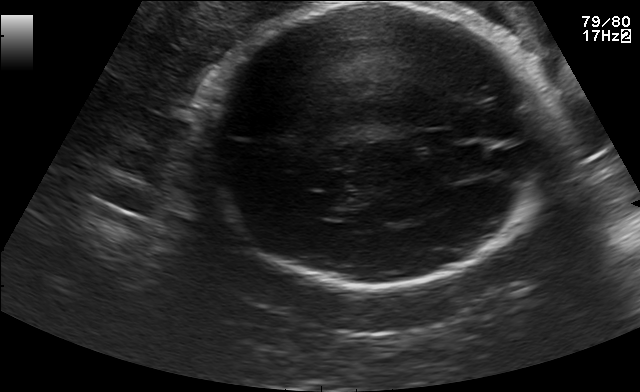
Fetal brain, trans-thalamic plane. Give [x1,y1,x2,y2] bounding boxes for each visible structure among: fetal head, CSP, LV.

Head: [198,3,547,288]